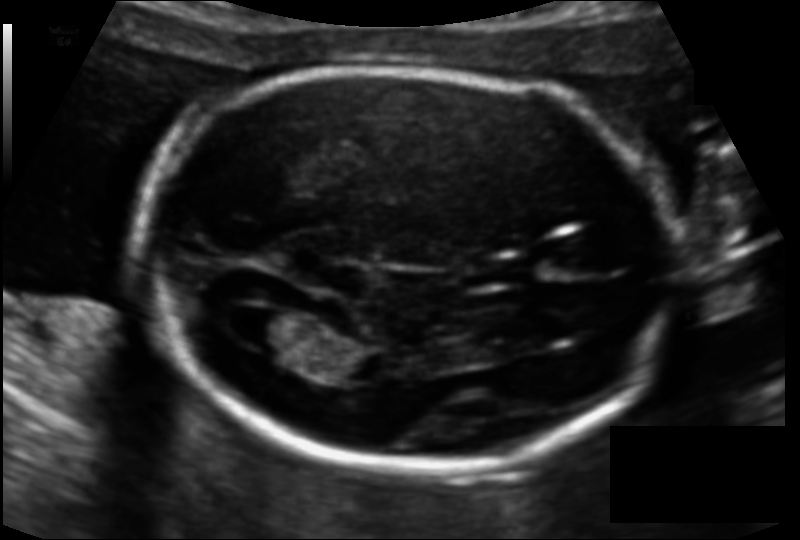
Fetal head ultrasound. Image width: 89.1 mm. Where is the cavum septum pellucidum?

CSP bounding box: [468,252,532,293]